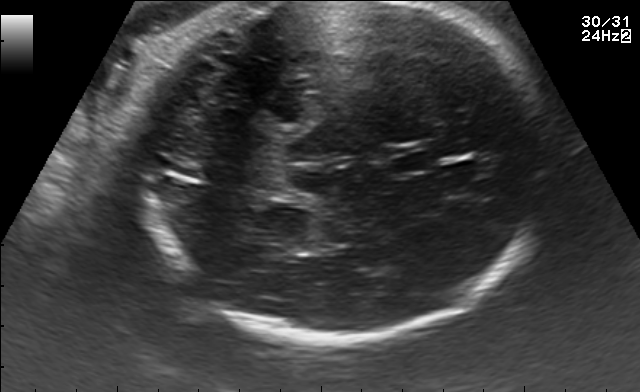
Fetal brain, trans-thalamic plane. Locate the fetal head and, if visible, the cavum septum pellucidum (CSP) and lateral ventricle (LV). Give bounding boxes as [x1,y1,x2,y2].

Head: [131,3,557,342]
CSP: [391,150,439,175]